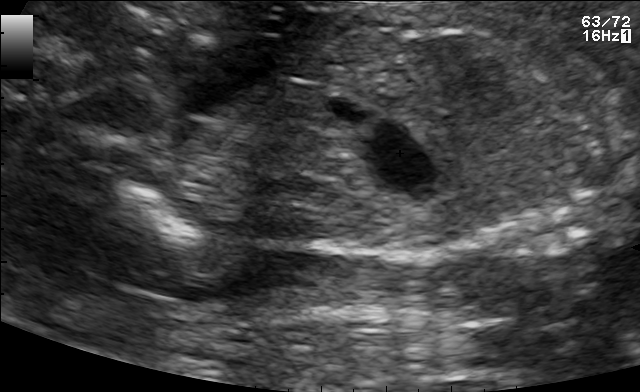
This is a 2D ultrasound frame. Does it show fetal abdomen, fetal brain, fetal femur, fetal thorax, maternal cervix, or other? If it's fetal brain and one of the three standard brain planes (trans-thalamic, trans-cerebellum, trans-ventricular), name which.

Other